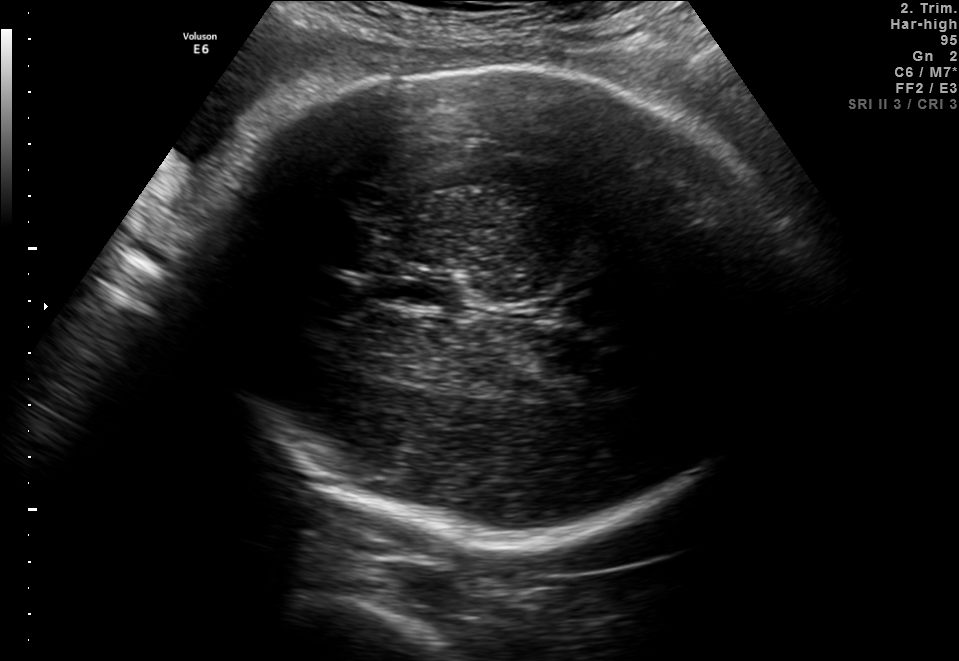
Fetal brain, trans-thalamic plane. Give [x1,y1,x2,y2] bounding boxes for each visible structure among: fetal head, CSP, LV.

Head: [198,67,781,542]
CSP: [381,266,463,310]